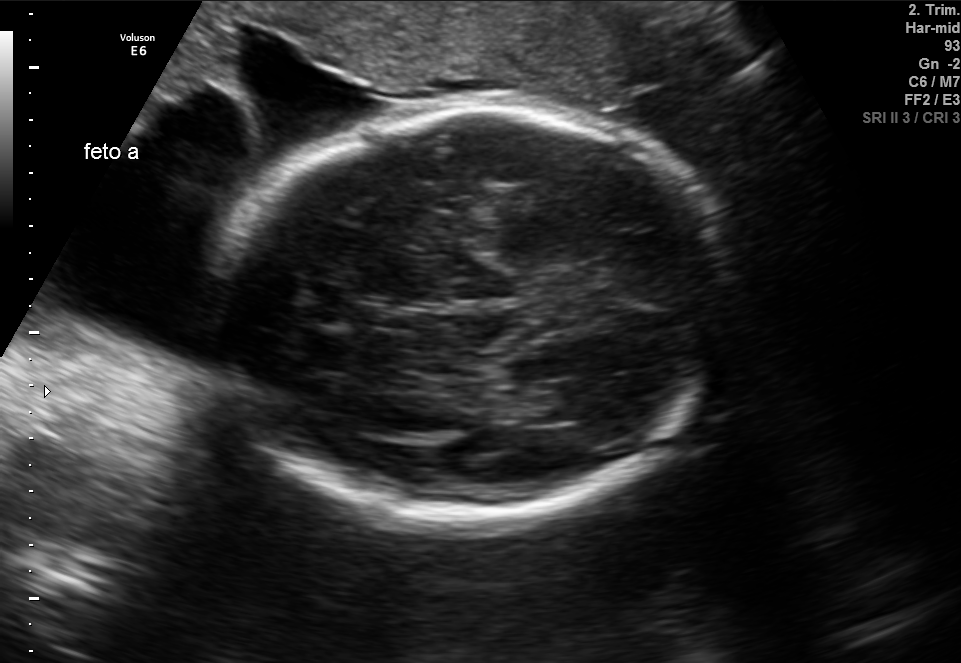
Fetal brain, trans-thalamic plane. Locate the lateral ventricle.

Lateral ventricle: [529,376,609,428]